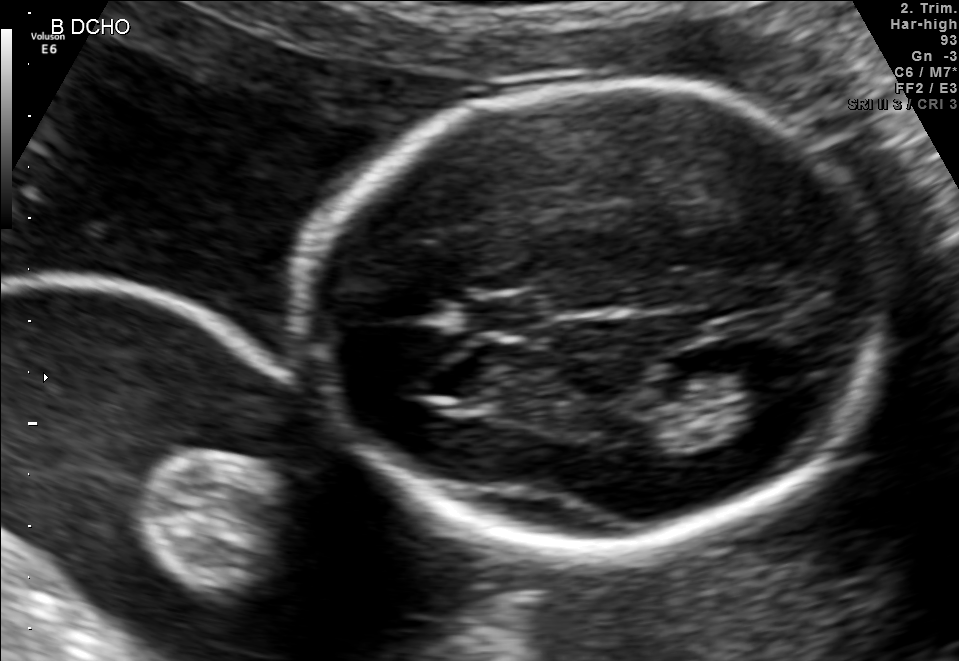
Fetal brain, trans-thalamic plane. Where is the fetal head?

Head bounding box: [297,80,892,555]